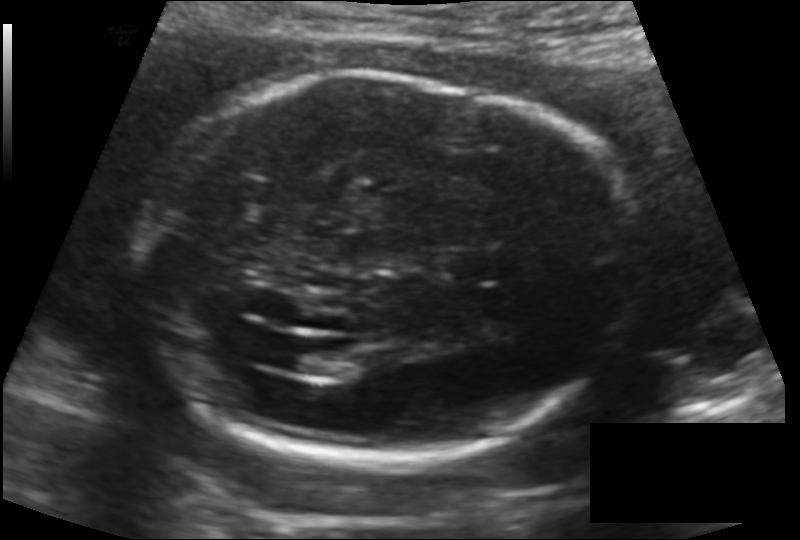
Estimate the fetal head circumference from this 2D ultrasound.

Head circumference: 212.9 mm (image width 117.5 mm).